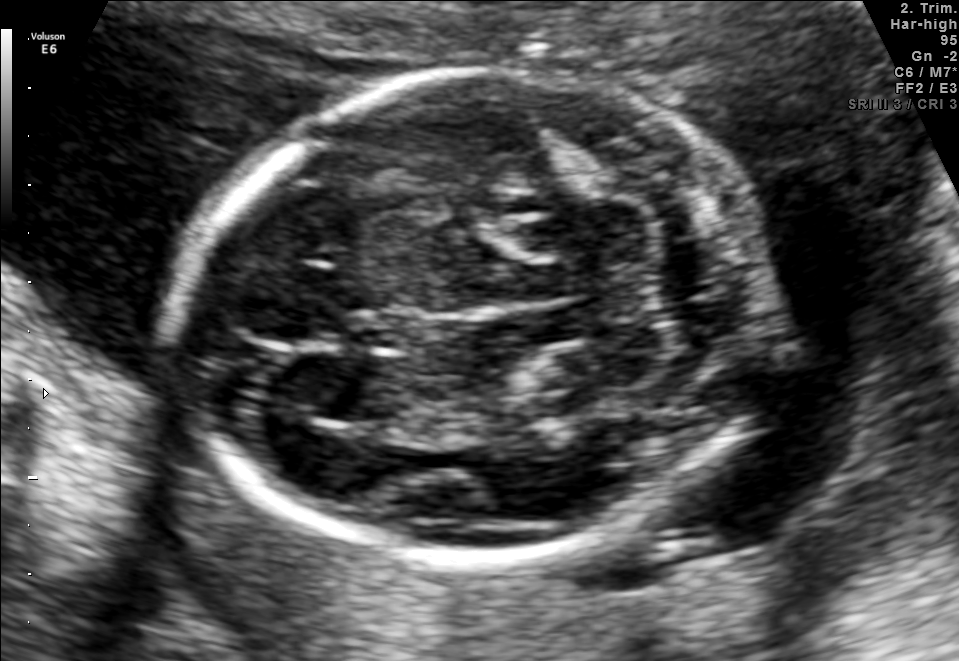
Fetal brain, trans-cerebellum plane. Locate the fetal head and, if visible, the cavum septum pellucidum (CSP) and lateral ventricle (LV). Give bounding boxes as [x1,y1,x2,y2].

Head: [178,70,761,571]